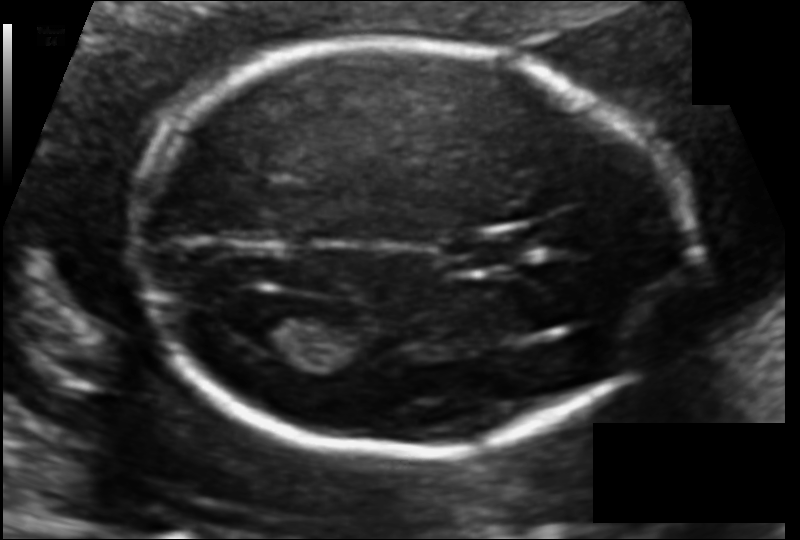
Fetal head ultrasound. Image width: 84.8 mm. Locate the fetal head and, if visible, the cavum septum pellucidum (CSP) and lateral ventricle (LV). Give bounding boxes as [x1,y1,x2,y2].

Head: [128,44,686,453]
CSP: [450,230,525,273]
Lateral ventricle: [240,297,331,367]